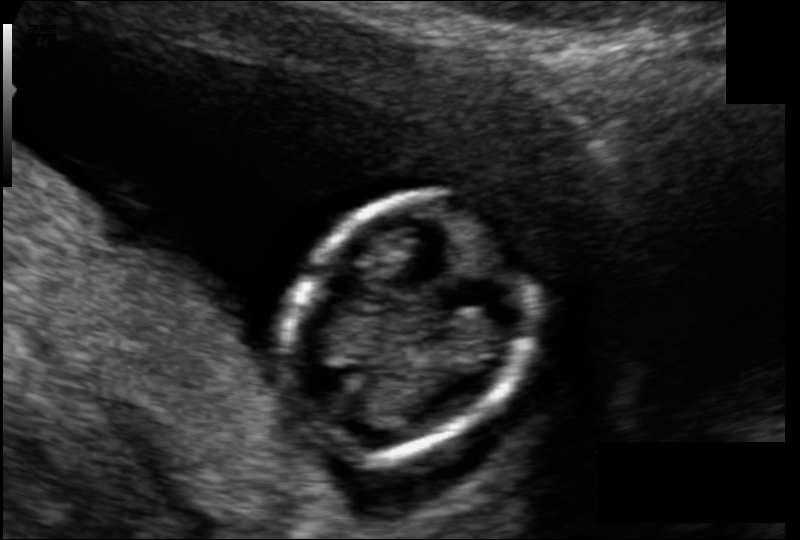
What is the fetal head circumference? Image width is 71.6 mm.

75.2 mm